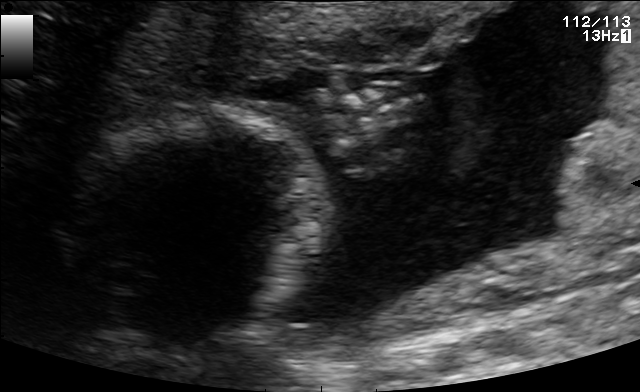
Classify this ultrasound image as one of these — fetal abdomen, fetal brain, fetal femur, fetal thorax, maternal cervix, or other. If it's fetal brain and one of the three standard brain planes (trans-thalamic, trans-cerebellum, trans-ventricular), name which.

Other